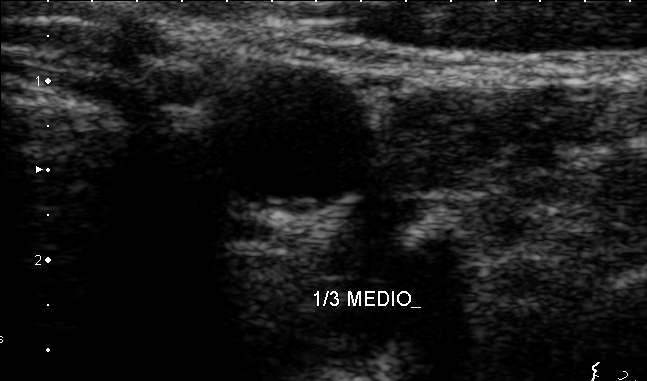
Classify this ultrasound image as one of these — fetal abdomen, fetal brain, fetal femur, fetal thorax, maternal cervix, or other. If it's fetal brain and one of the three standard brain planes (trans-thalamic, trans-cerebellum, trans-ventricular), name which.

Other